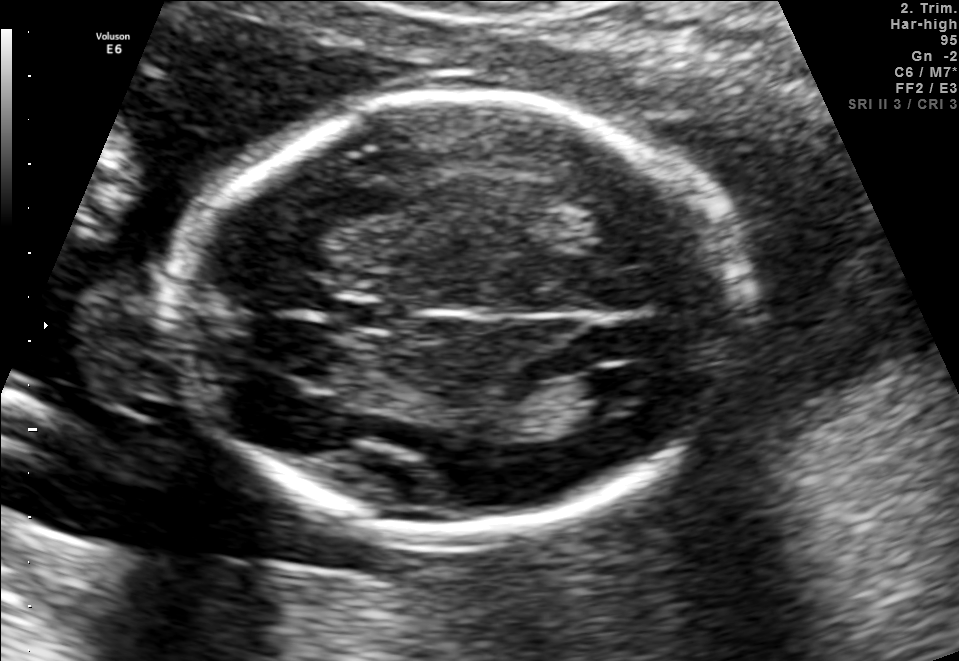
In this fetal brain, trans-ventricular plane, give bounding boxes for the head outline, cavum septum pellucidum (CSP), and lateral ventricle (LV), where visible.

Head: [167,85,762,546]
CSP: [342,302,389,330]
Lateral ventricle: [577,360,664,417]